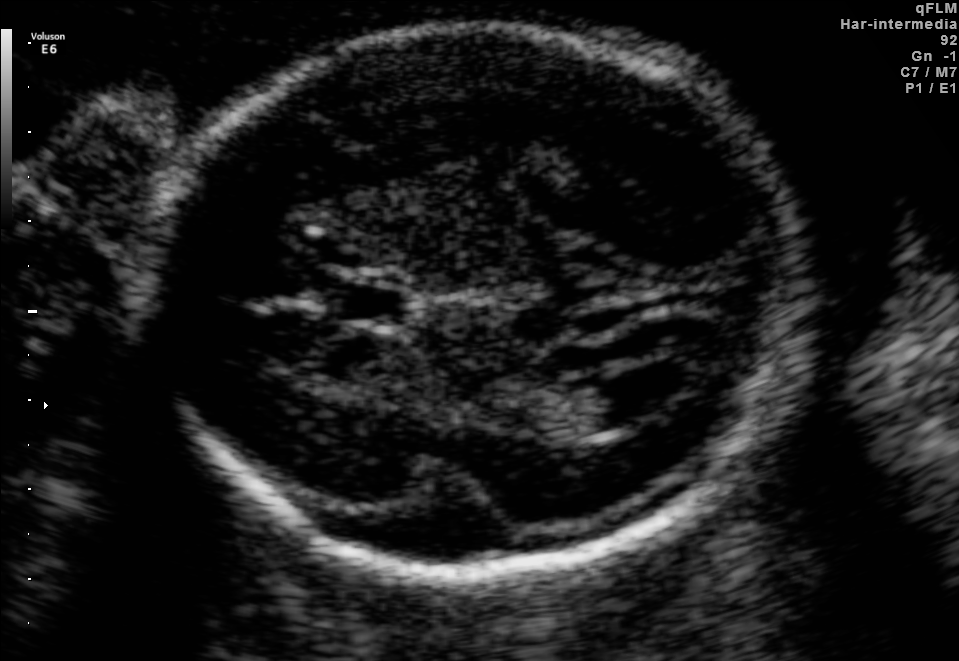
Fetal brain, trans-ventricular plane. Where is the lateral ventricle?

Lateral ventricle bounding box: [567,357,676,438]